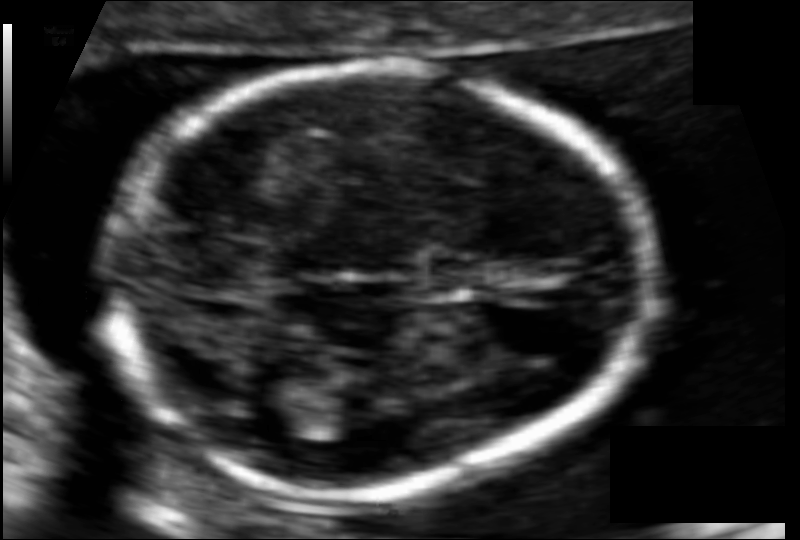
From this fetal ultrasound, estimate the head circumference (image width 67.6 mm).

Head circumference: 137.3 mm.